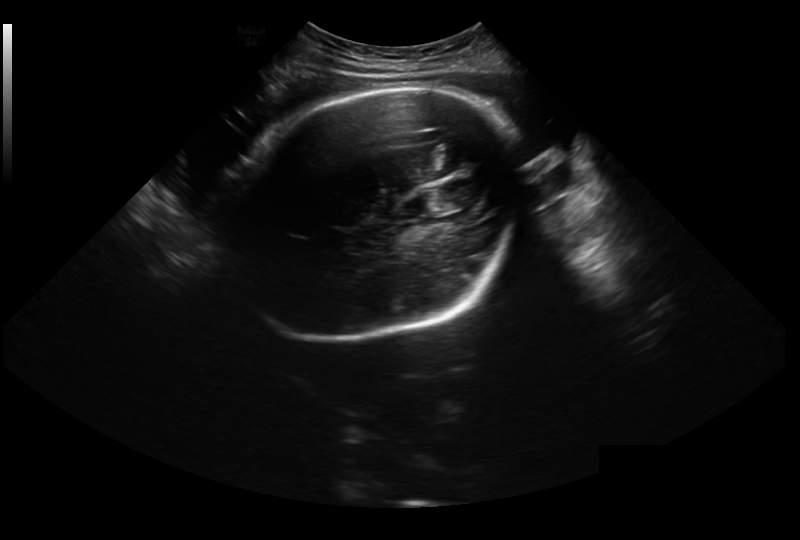
What is the fetal head circumference? Image width is 260.9 mm.

296.8 mm